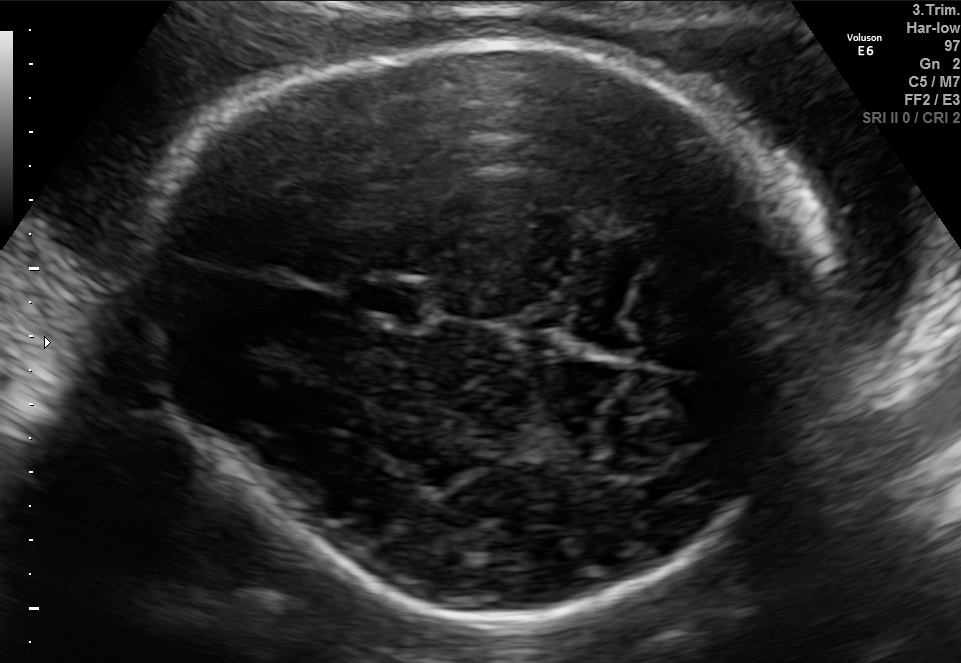
Classify this ultrasound image as one of these — fetal abdomen, fetal brain, fetal femur, fetal thorax, maternal cervix, or other. If it's fetal brain and one of the three standard brain planes (trans-thalamic, trans-cerebellum, trans-ventricular), name which.

Fetal brain (trans-thalamic plane)